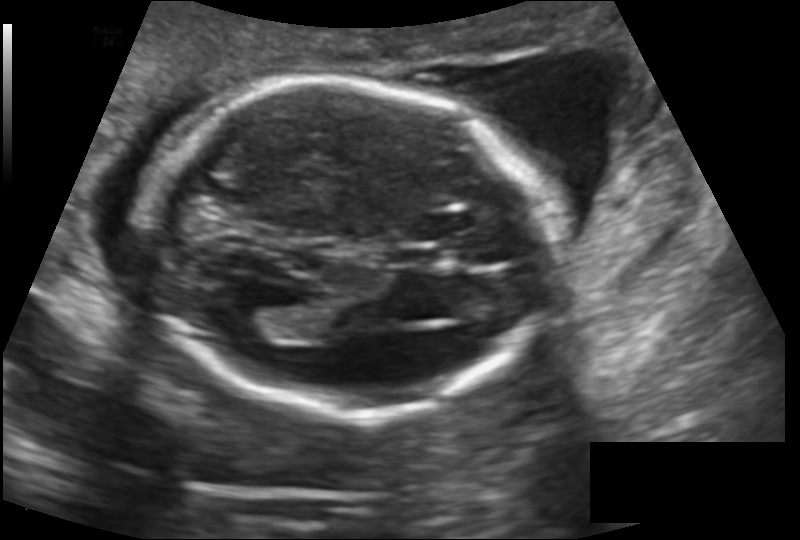
In this fetal head ultrasound, give the bounding box of the fetal head. Image width: 116.4 mm.

[143,80,553,417]